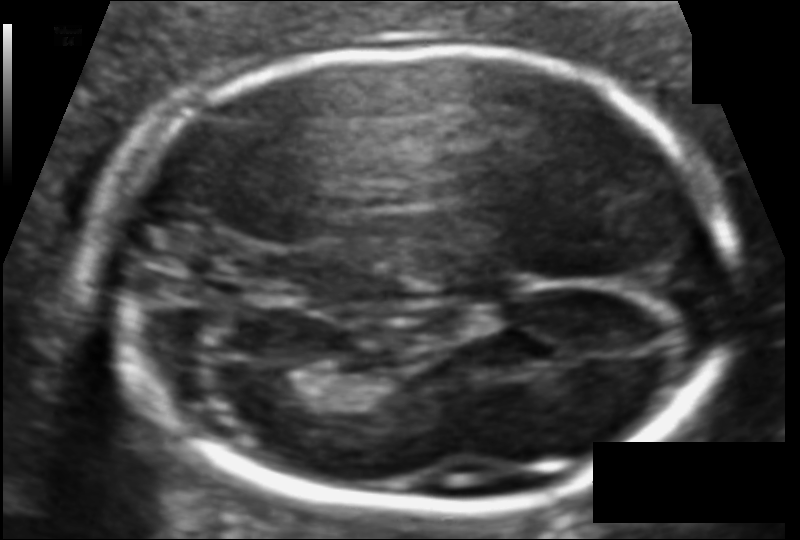
In this fetal head ultrasound, give the bounding box of the fetal head. Image width: 76.5 mm.

[97,49,730,509]